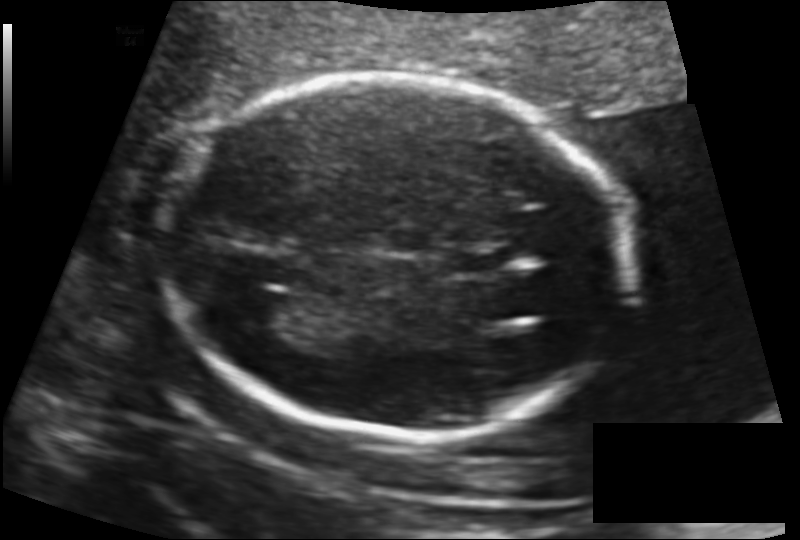
Fetal head ultrasound. Image width: 104.1 mm. Locate the fetal head and, if visible, the cavum septum pellucidum (CSP) and lateral ventricle (LV). Give bounding boxes as [x1,y1,x2,y2].

Head: [163,74,632,435]
CSP: [439,247,515,276]
Lateral ventricle: [231,285,309,340]